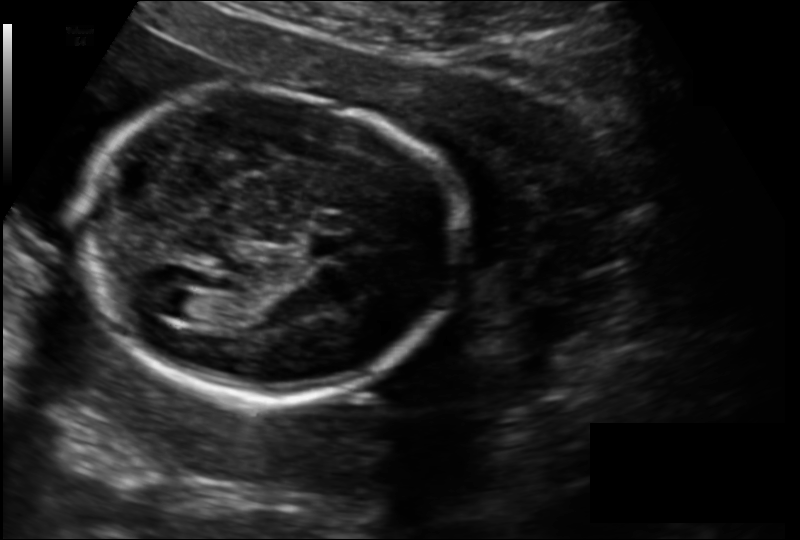
Fetal head ultrasound. Image width: 119.1 mm. Where is the fetal head?

Head bounding box: [73,90,456,399]